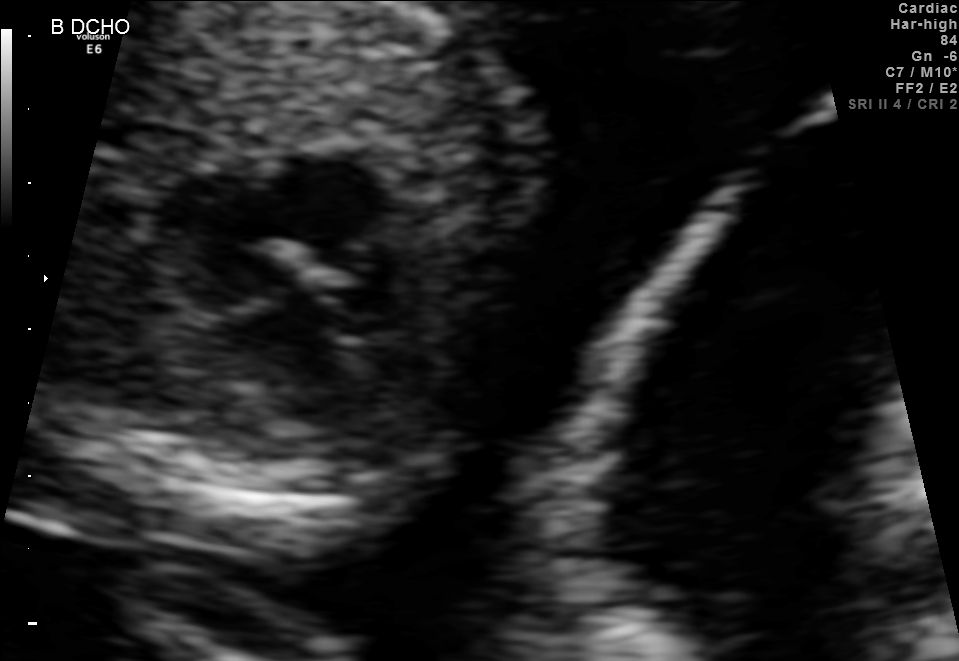
This is a 2D ultrasound frame. Does it show fetal abdomen, fetal brain, fetal femur, fetal thorax, maternal cervix, or other? If it's fetal brain and one of the three standard brain planes (trans-thalamic, trans-cerebellum, trans-ventricular), name which.

Fetal thorax